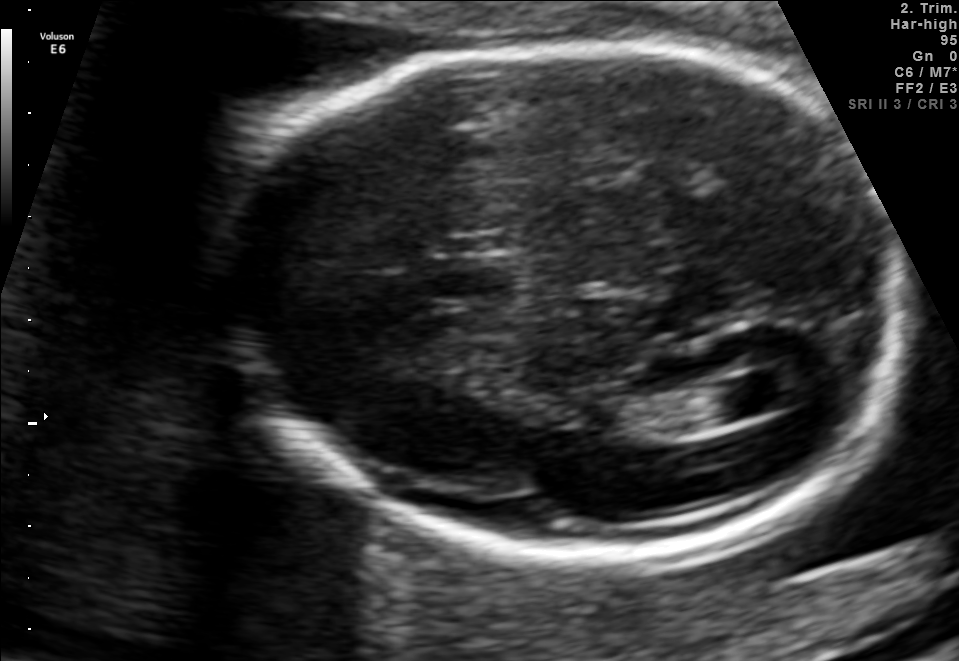
In this fetal brain, trans-ventricular plane, give bounding boxes for the head outline, cavum septum pellucidum (CSP), and lateral ventricle (LV), where visible.

Head: [210,40,907,561]
CSP: [424,255,516,304]
Lateral ventricle: [701,361,806,430]